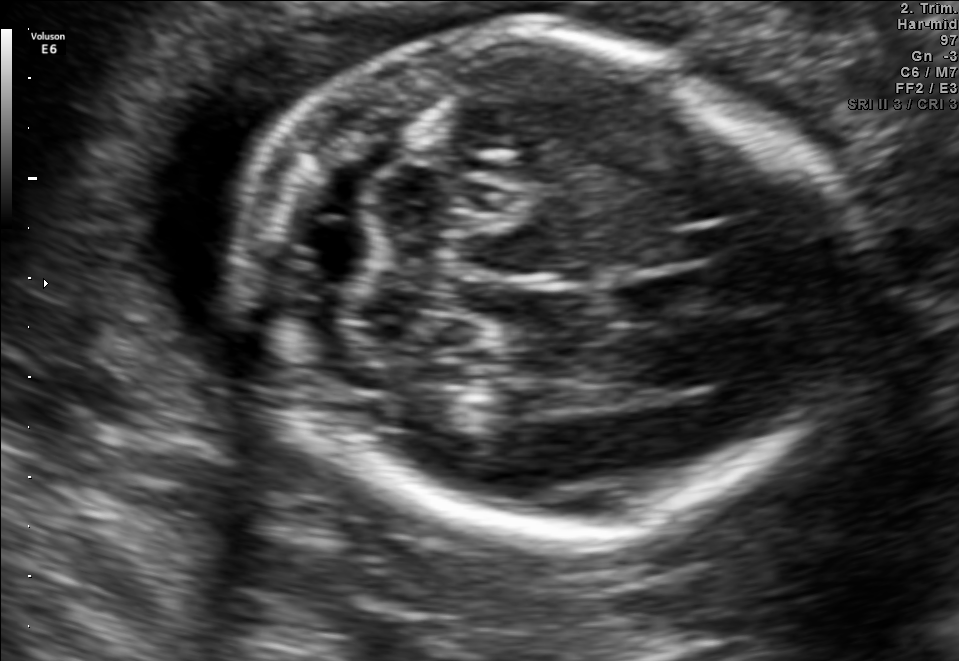
Fetal brain, trans-cerebellum plane. Where is the cavum septum pellucidum?

CSP bounding box: [614,263,718,329]